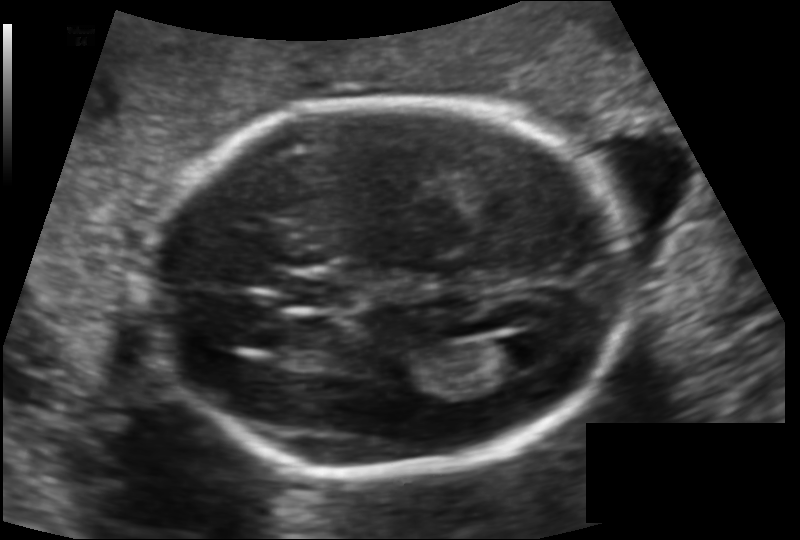
Fetal head ultrasound. Image width: 100.1 mm. Locate the lateral ventricle.

Lateral ventricle: [482,328,552,378]